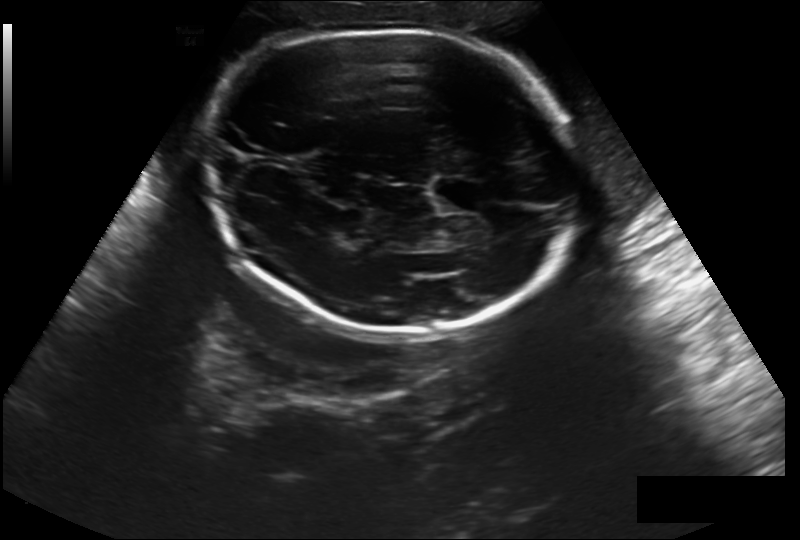
In this fetal head ultrasound, give bounding boxes for the head outline, cavum septum pellucidum (CSP), and lateral ventricle (LV), where visible. Image width: 195.6 mm.

Head: [201,29,579,336]